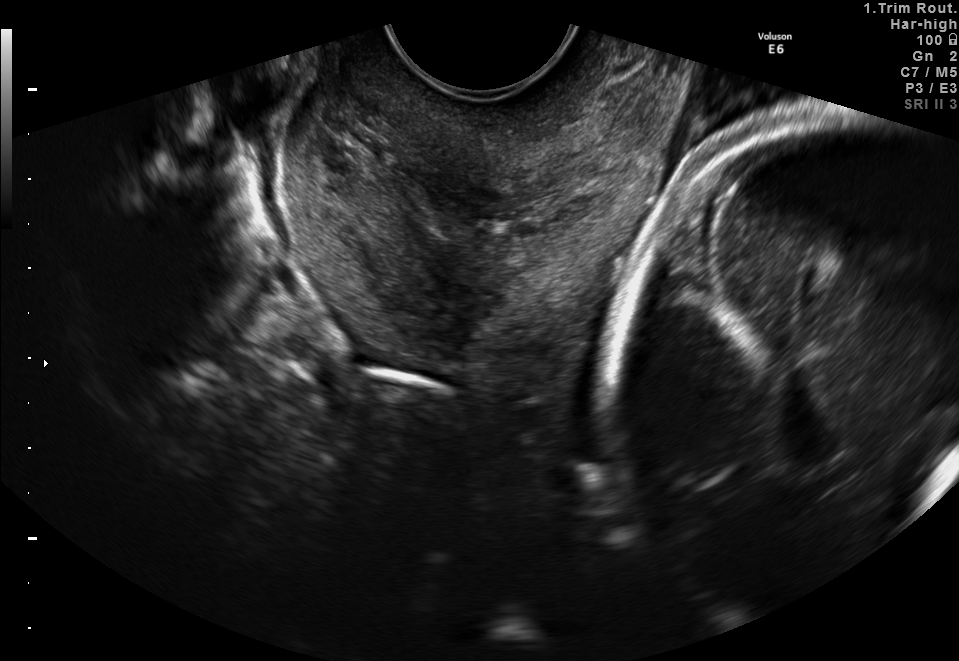
Classify this ultrasound image as one of these — fetal abdomen, fetal brain, fetal femur, fetal thorax, maternal cervix, or other. If it's fetal brain and one of the three standard brain planes (trans-thalamic, trans-cerebellum, trans-ventricular), name which.

Maternal cervix